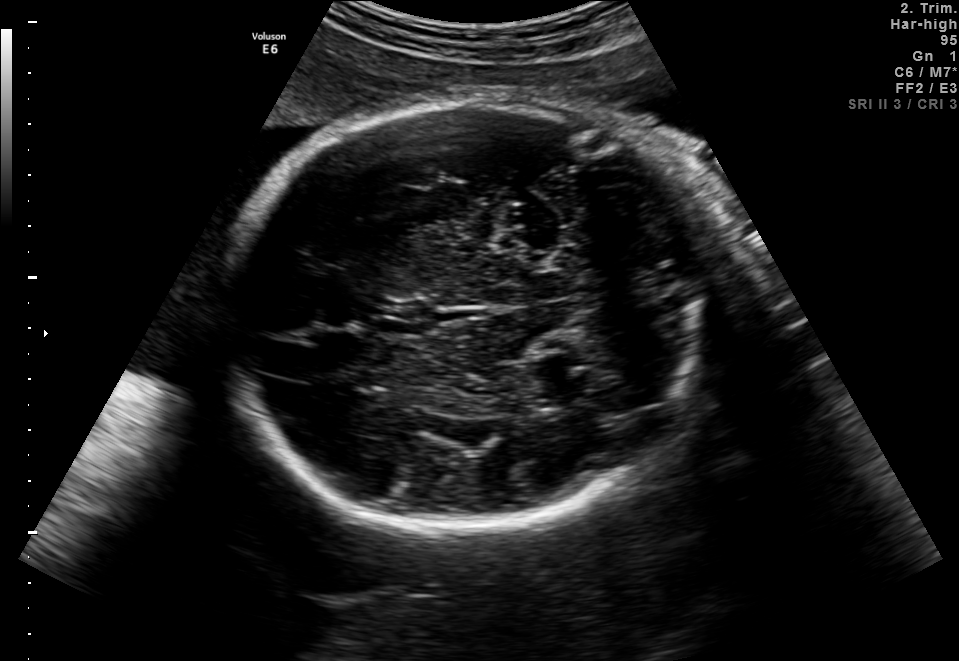
Fetal brain, trans-thalamic plane. Where is the fetal head?

Head bounding box: [223,98,712,531]